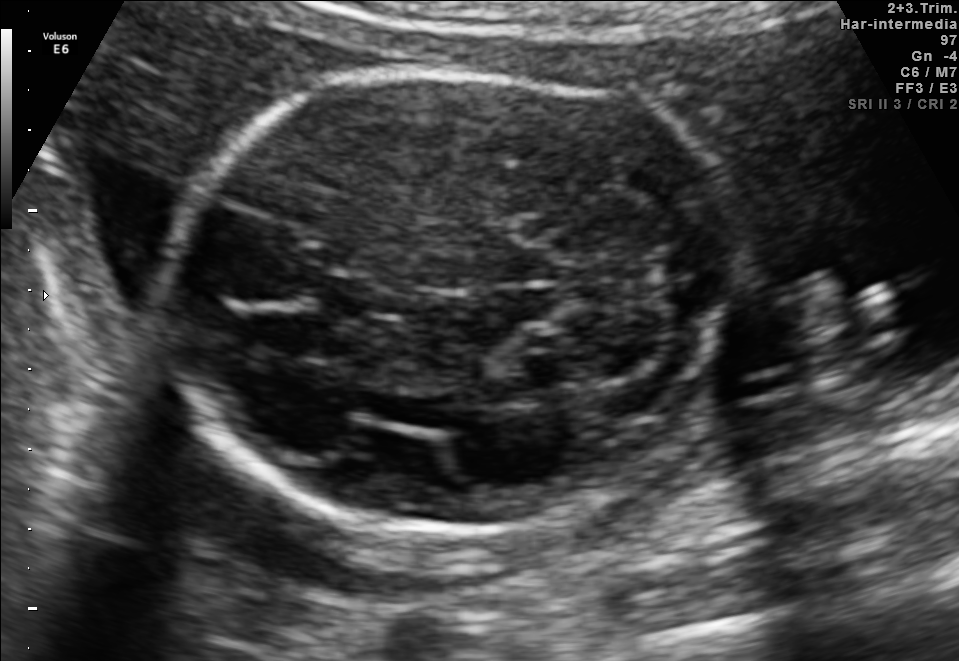
In this fetal brain, trans-cerebellum plane, give the bounding box of the fetal head.

[164,62,741,529]